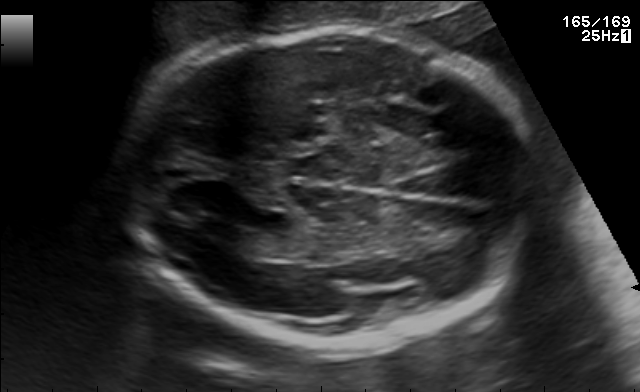
In this fetal brain, trans-ventricular plane, give bounding boxes for the head outline, cavum septum pellucidum (CSP), and lateral ventricle (LV), where visible.

Head: [118,24,550,355]